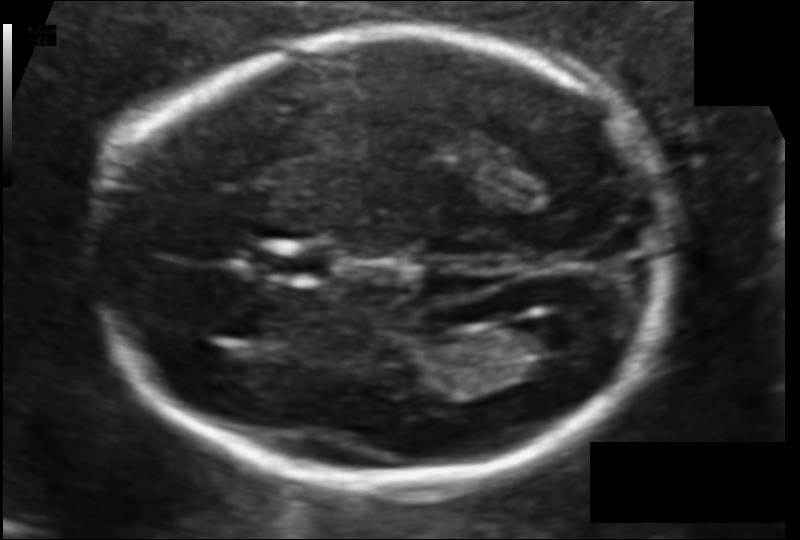
Estimate the fetal head circumference from this 2D ultrasound. Image width: 85.0 mm.

Head circumference: 176.7 mm.